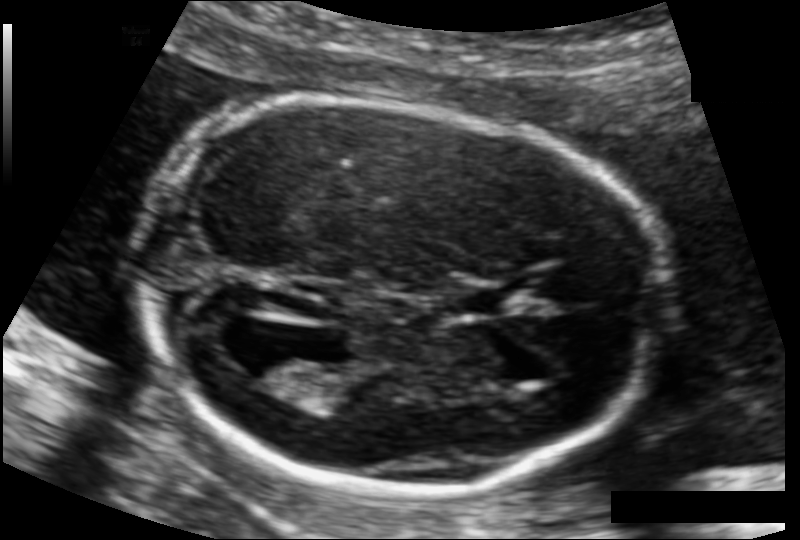
Fetal head ultrasound. Image width: 85.7 mm. Give [x1,y1,x2,y2] bounding boxes for each visible structure among: fetal head, CSP, LV.

Head: [143,98,657,491]
CSP: [455,287,512,313]
Lateral ventricle: [226,337,308,402]